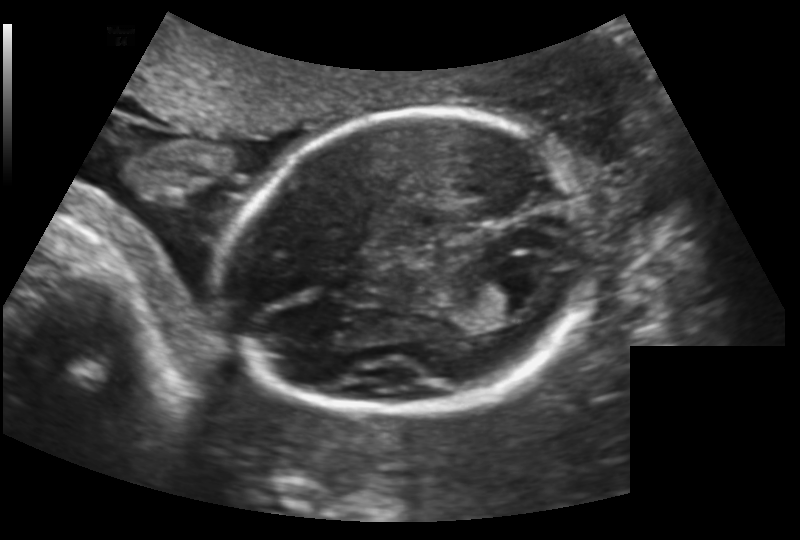
Fetal head ultrasound. Image width: 127.5 mm. Where is the fetal head?

Head bounding box: [227,110,598,415]